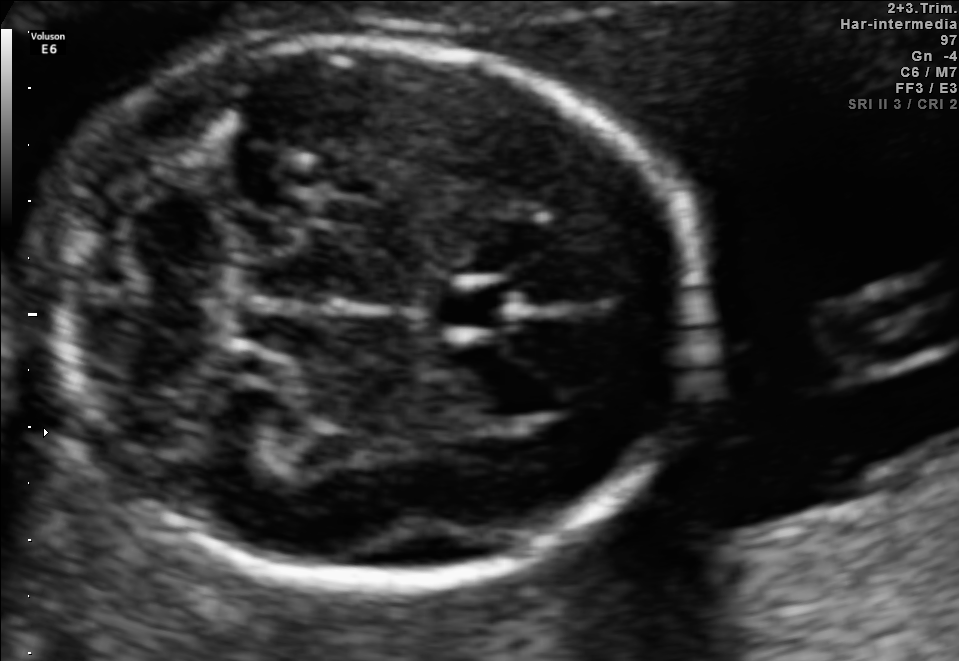
In this fetal brain, trans-cerebellum plane, give the bounding box of the cavum septum pellucidum.

[437,282,515,333]